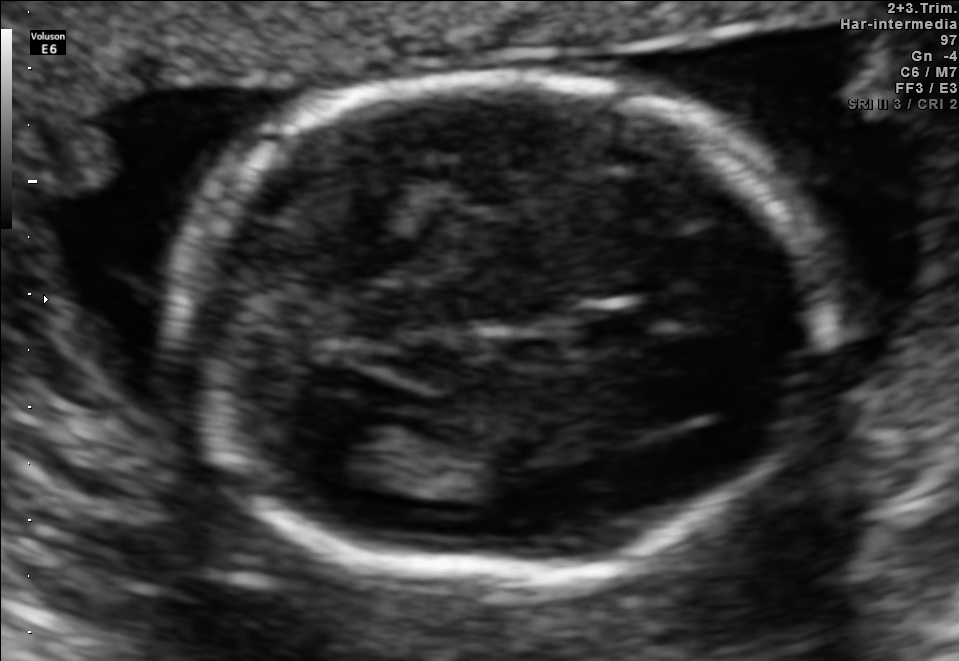
Fetal brain, trans-thalamic plane. Where is the lateral ventricle?

Lateral ventricle bounding box: [316,405,436,494]